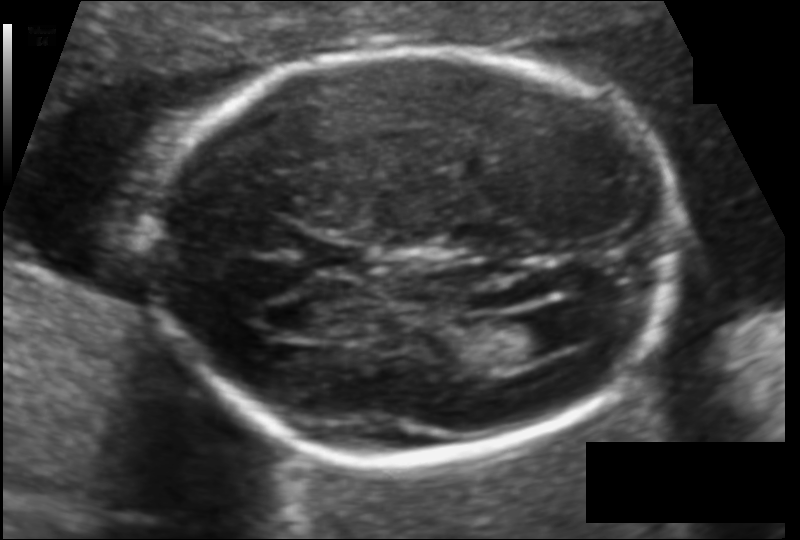
In this fetal head ultrasound, give the bounding box of the fetal head. Image width: 89.1 mm.

[152,48,677,462]